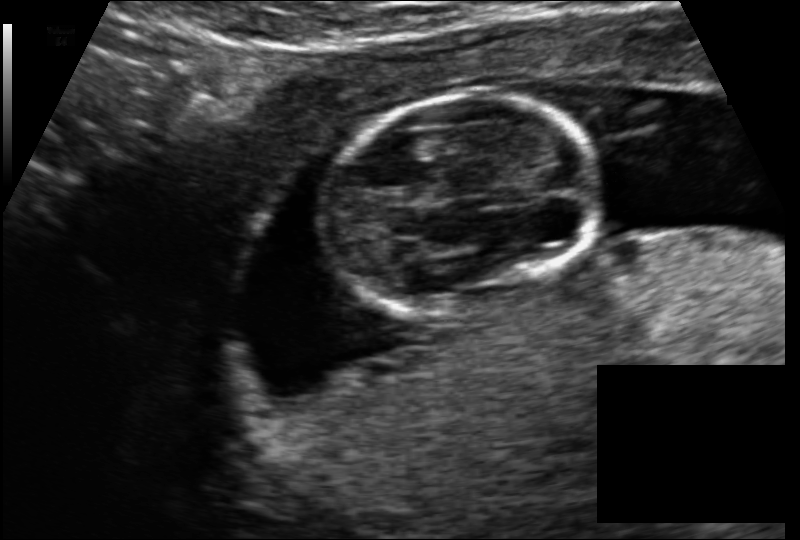
From this fetal ultrasound, estimate the head circumference (image width 91.1 mm).

Head circumference: 94.3 mm.